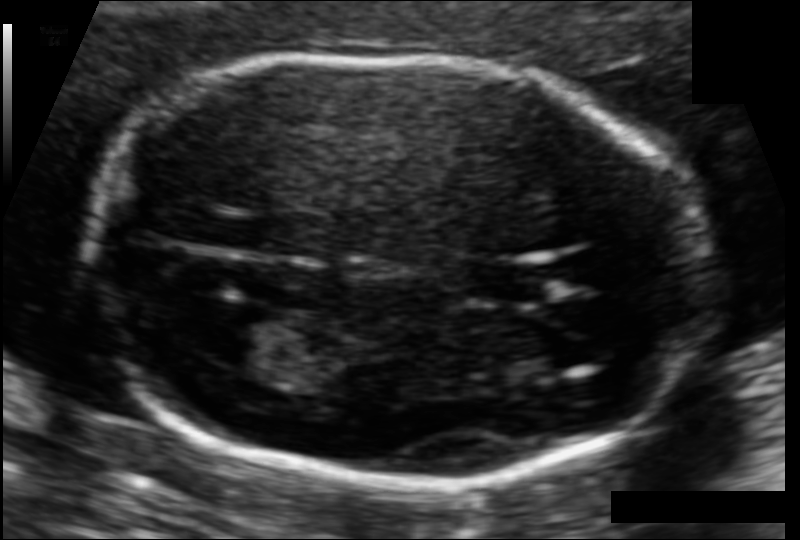
In this fetal head ultrasound, give the bounding box of the cavum septum pellucidum. Image width: 73.9 mm.

[468,265,542,300]